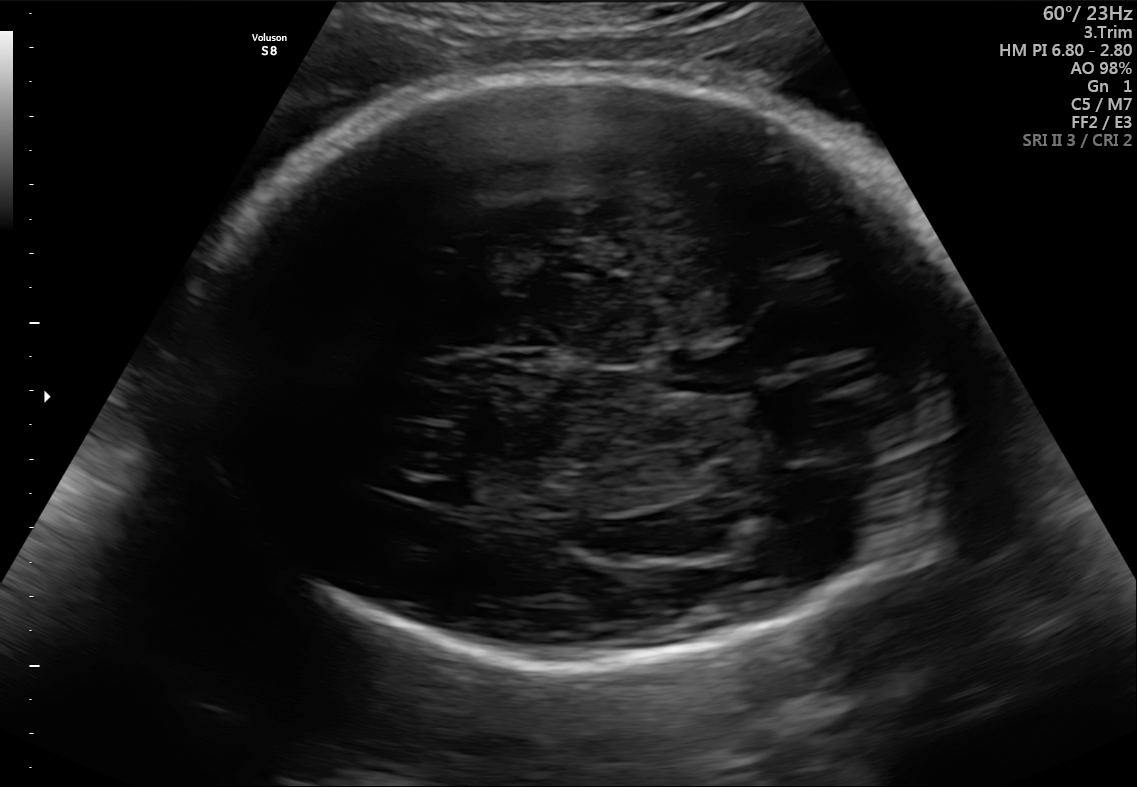
Fetal brain, trans-thalamic plane. Locate the fetal head and, if visible, the cavum septum pellucidum (CSP) and lateral ventricle (LV). Give bounding boxes as [x1,y1,x2,y2].

Head: [180,73,964,669]
CSP: [669,353,744,393]
Lateral ventricle: [427,479,484,505]